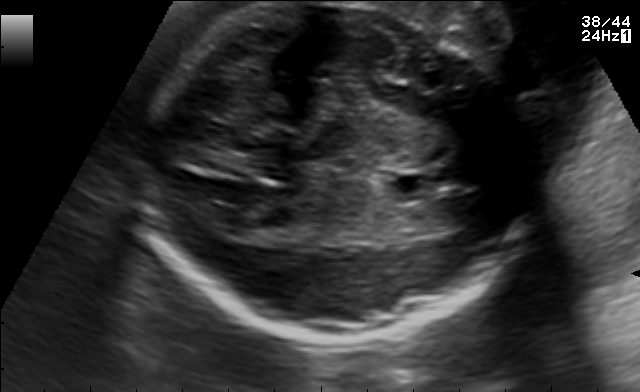
Fetal brain, trans-ventricular plane. Give [x1,y1,x2,y2] bounding boxes for each visible structure among: fetal head, CSP, LV.

Head: [133,7,544,346]